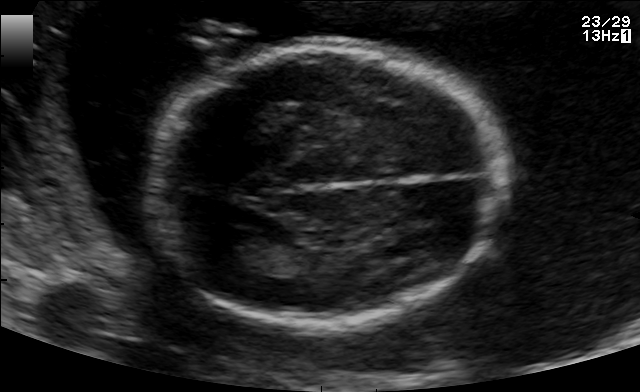
In this fetal brain, trans-thalamic plane, give the bounding box of the lateral ventricle.

[213,222,282,273]